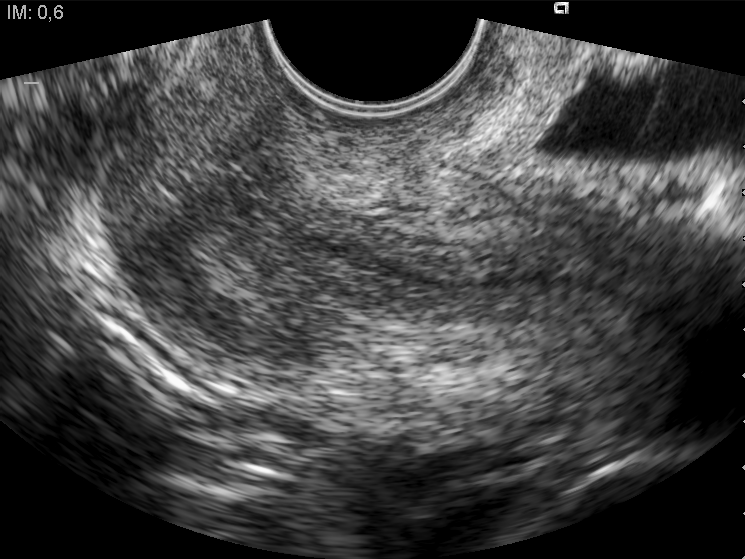
Which standard ultrasound plane is shown: fetal abdomen, fetal brain, fetal femur, fetal thorax, maternal cervix, or other? If it's fetal brain and one of the three standard brain planes (trans-thalamic, trans-cerebellum, trans-ventricular), name which.

Maternal cervix